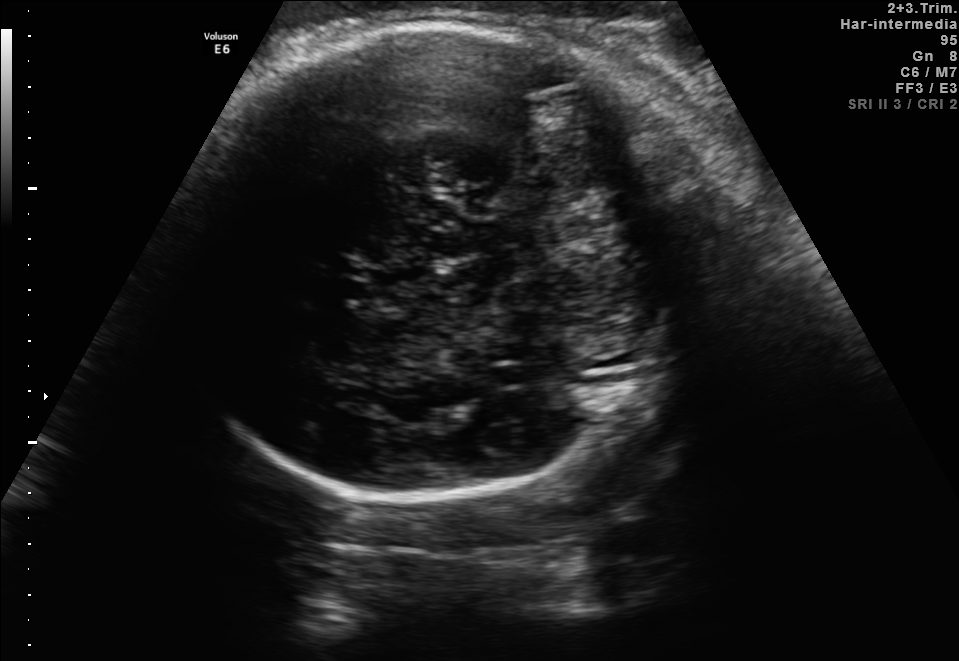
Fetal brain, trans-cerebellum plane. Where is the fetal head?

Head bounding box: [172,21,687,500]